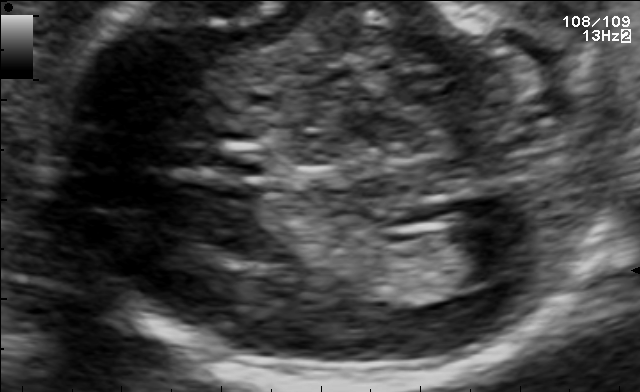
Fetal brain, trans-ventricular plane. Locate the cavum septum pellucidum (CSP) and lateral ventricle (LV), if visible. Give bounding boxes as [x1,y1,x2,y2].

CSP: [164,134,276,192]
Lateral ventricle: [440,209,552,288]